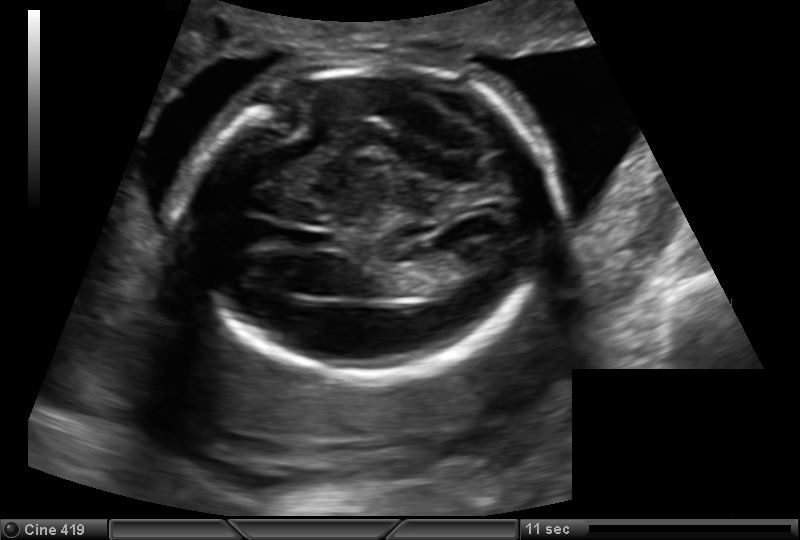
From this fetal ultrasound, estimate the head circumference (image width 122.2 mm).

Head circumference: 170.7 mm.